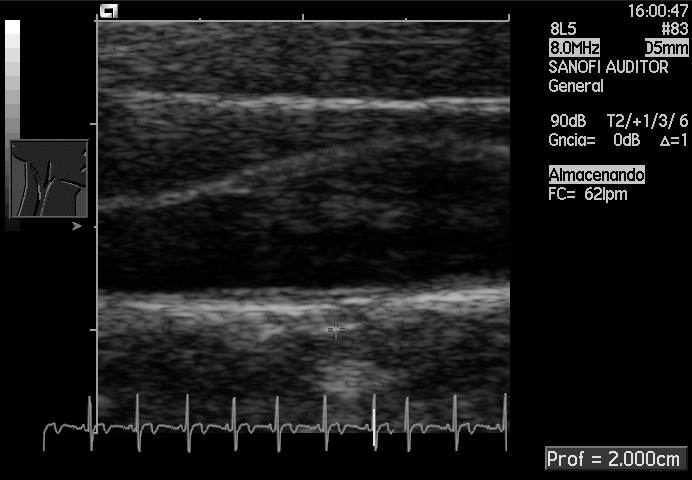
Which standard ultrasound plane is shown: fetal abdomen, fetal brain, fetal femur, fetal thorax, maternal cervix, or other? If it's fetal brain and one of the three standard brain planes (trans-thalamic, trans-cerebellum, trans-ventricular), name which.

Other